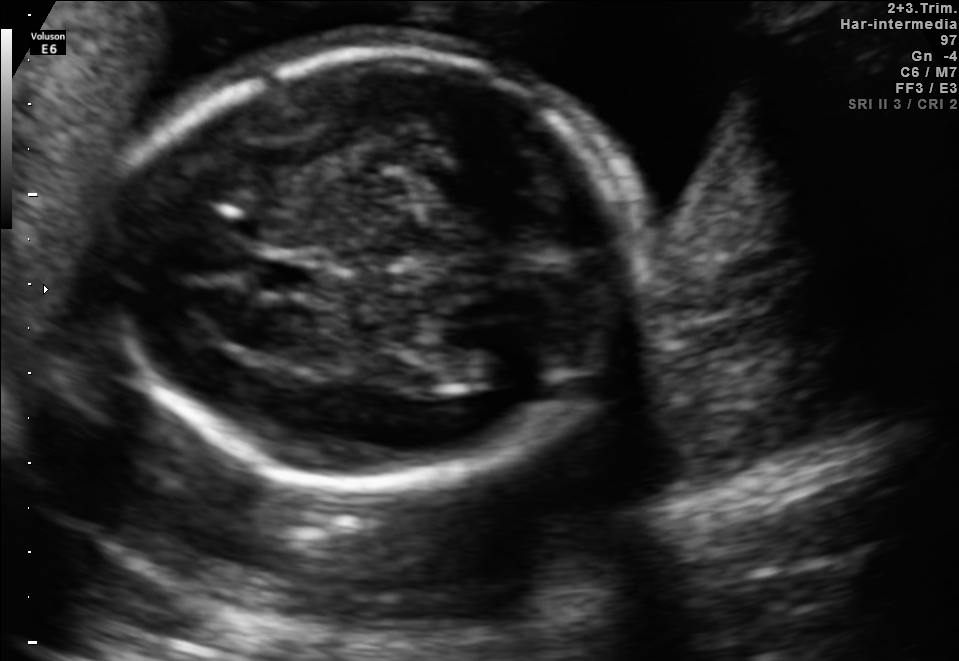
Fetal brain, trans-thalamic plane. Locate the cavum septum pellucidum.

CSP: [255,260,323,294]